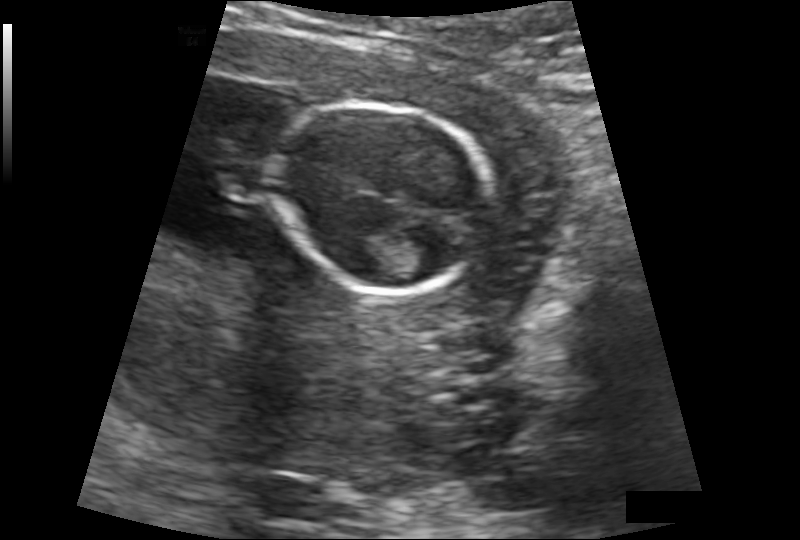
Estimate the fetal head circumference from this 2D ultrasound. Image width: 105.8 mm.

Head circumference: 88.5 mm.